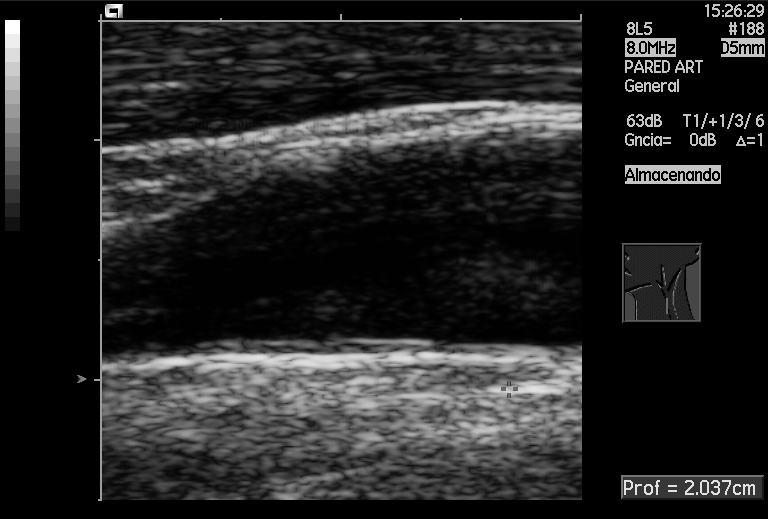
Identify the standard plane in this ultrasound image: fetal abdomen, fetal brain, fetal femur, fetal thorax, maternal cervix, or other. If it's fetal brain and one of the three standard brain planes (trans-thalamic, trans-cerebellum, trans-ventricular), name which.

Other